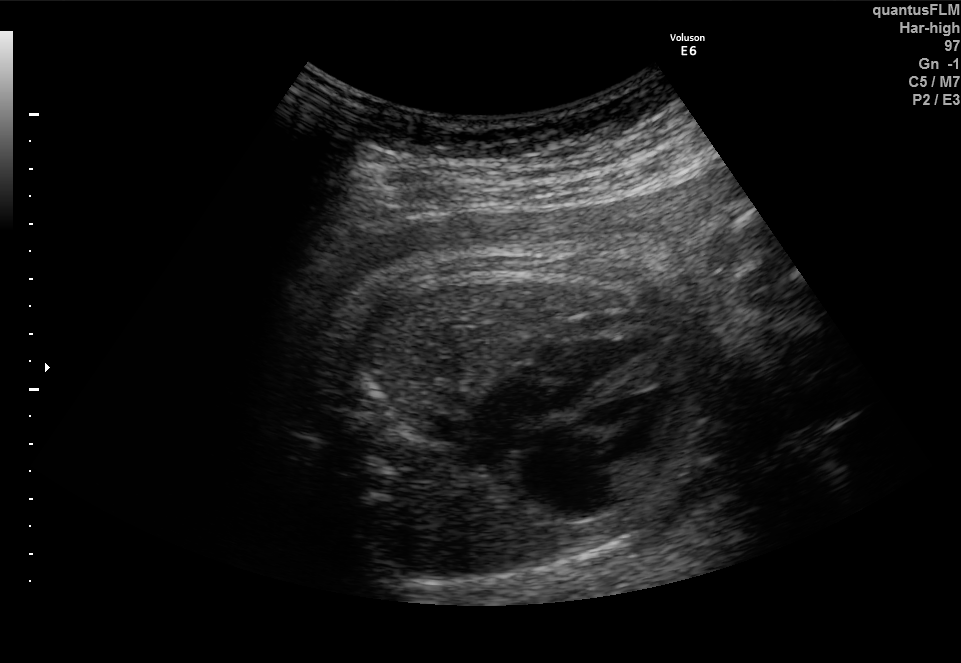
Which standard ultrasound plane is shown: fetal abdomen, fetal brain, fetal femur, fetal thorax, maternal cervix, or other? If it's fetal brain and one of the three standard brain planes (trans-thalamic, trans-cerebellum, trans-ventricular), name which.

Fetal thorax